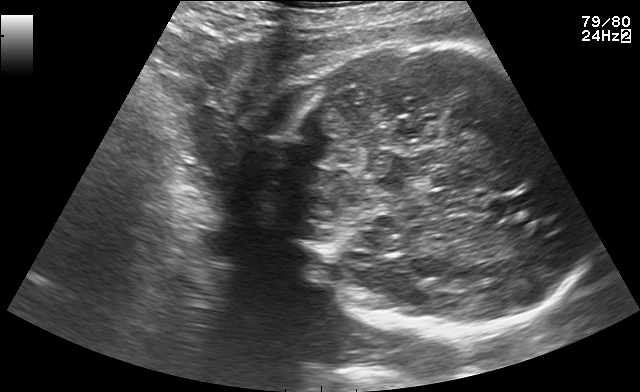
This is a 2D ultrasound frame. Does it show fetal abdomen, fetal brain, fetal femur, fetal thorax, maternal cervix, or other? If it's fetal brain and one of the three standard brain planes (trans-thalamic, trans-cerebellum, trans-ventricular), name which.

Fetal brain